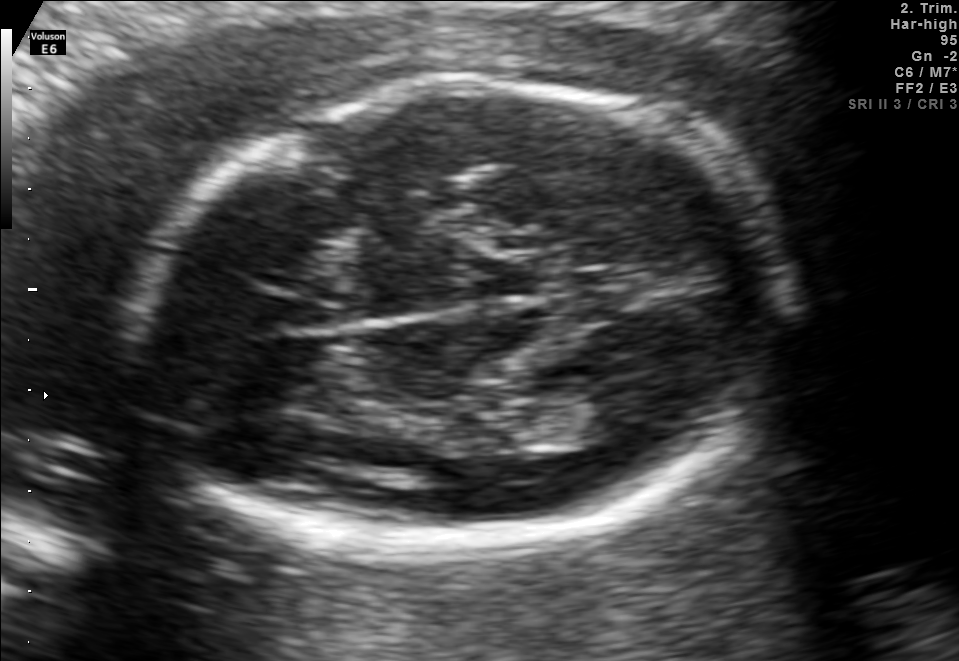
Fetal brain, trans-thalamic plane. Locate the fetal head and, if visible, the cavum septum pellucidum (CSP) and lateral ventricle (LV). Give bounding boxes as [x1,y1,x2,y2].

Head: [133,81,790,548]
Lateral ventricle: [551,384,639,448]